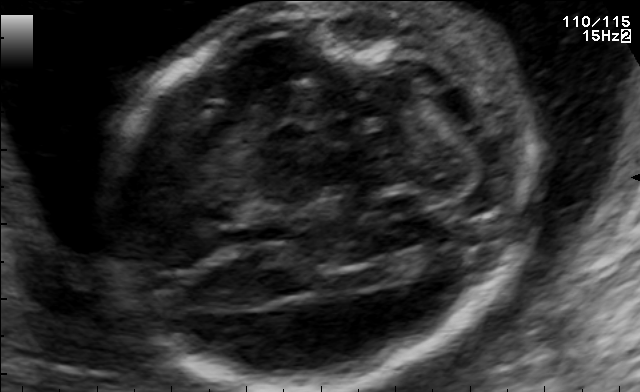
Identify the standard plane in this ultrasound image: fetal abdomen, fetal brain, fetal femur, fetal thorax, maternal cervix, or other. If it's fetal brain and one of the three standard brain planes (trans-thalamic, trans-cerebellum, trans-ventricular), name which.

Fetal brain (trans-cerebellum plane)